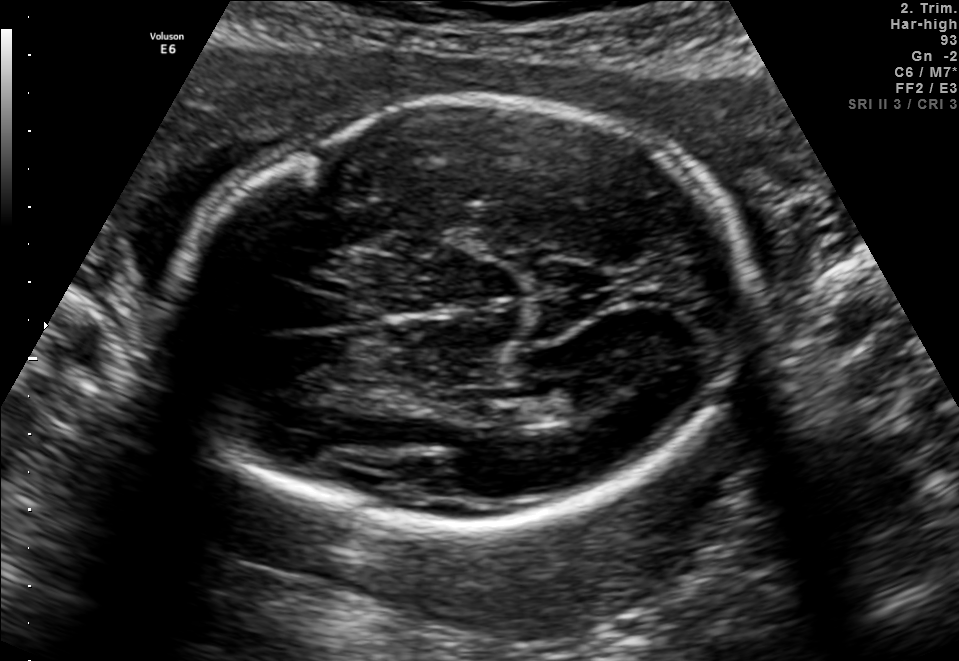
In this fetal brain, trans-thalamic plane, give the bounding box of the lateral ventricle.

[511,368,604,430]